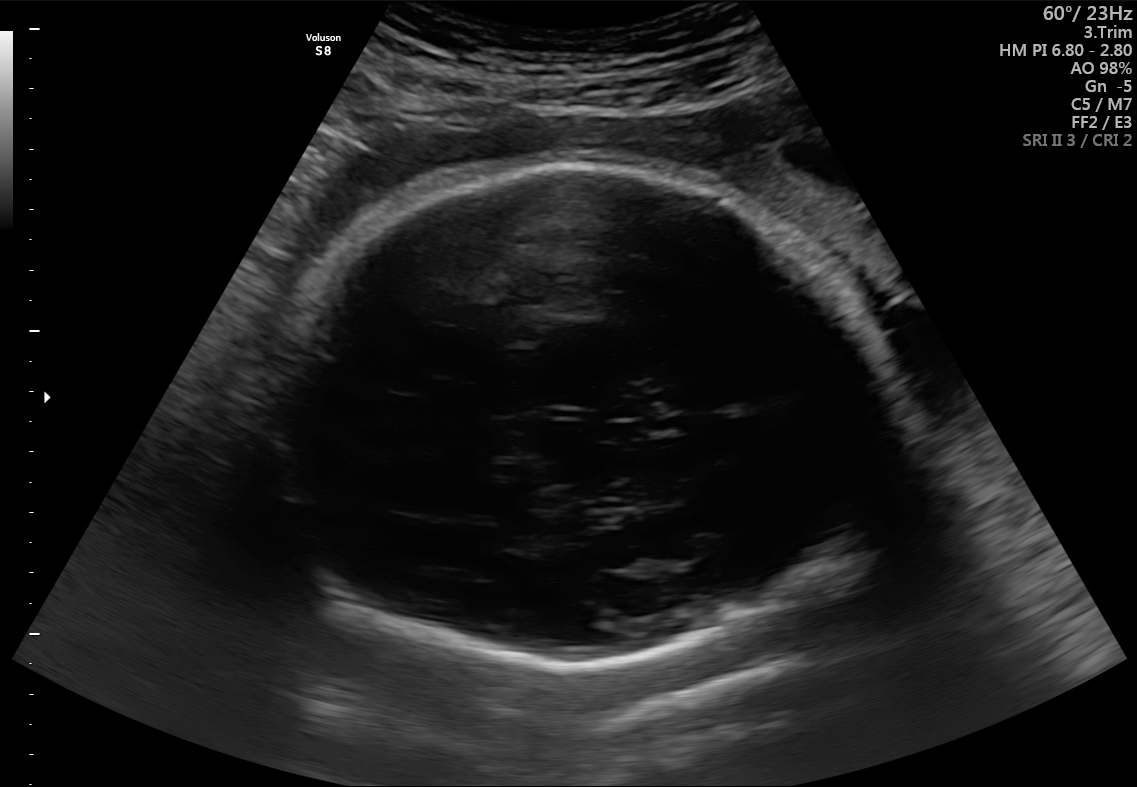
In this fetal brain, trans-thalamic plane, give bounding boxes for the head outline, cavum septum pellucidum (CSP), and lateral ventricle (LV), where visible.

Head: [263,161,900,664]